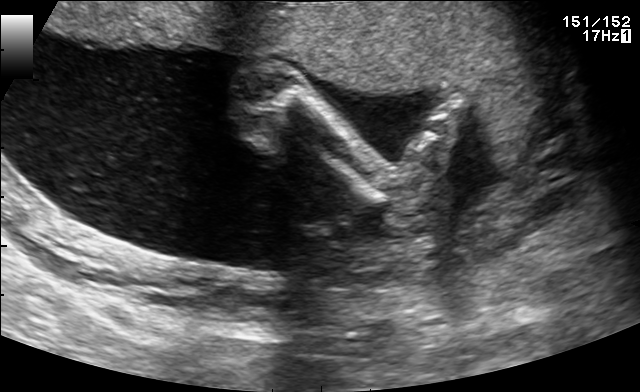
This is a 2D ultrasound frame. Does it show fetal abdomen, fetal brain, fetal femur, fetal thorax, maternal cervix, or other? If it's fetal brain and one of the three standard brain planes (trans-thalamic, trans-cerebellum, trans-ventricular), name which.

Other